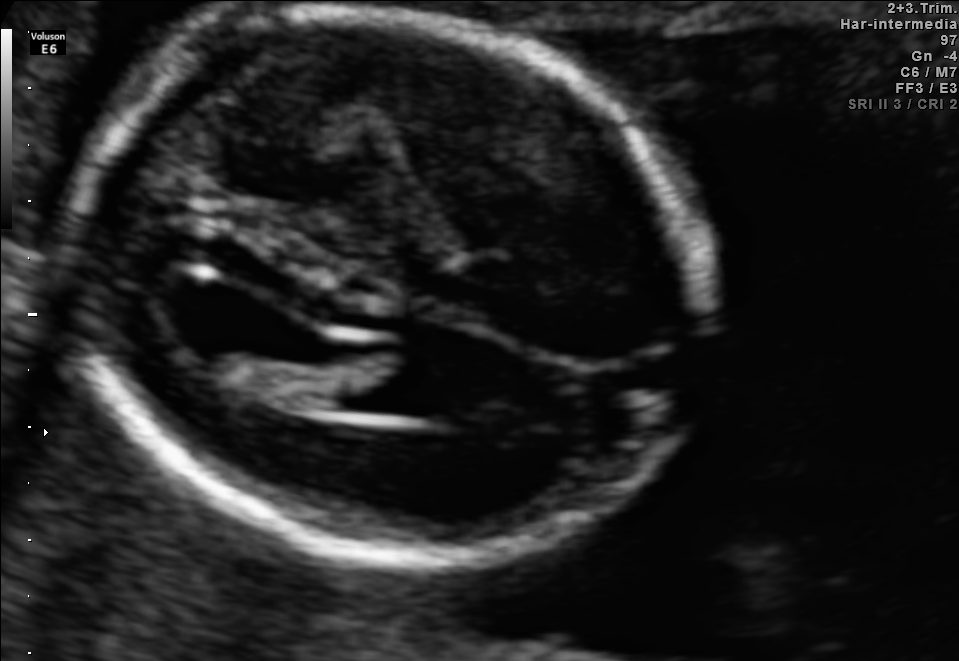
Fetal brain, trans-ventricular plane. Locate the fetal head.

Head: [54,4,729,577]